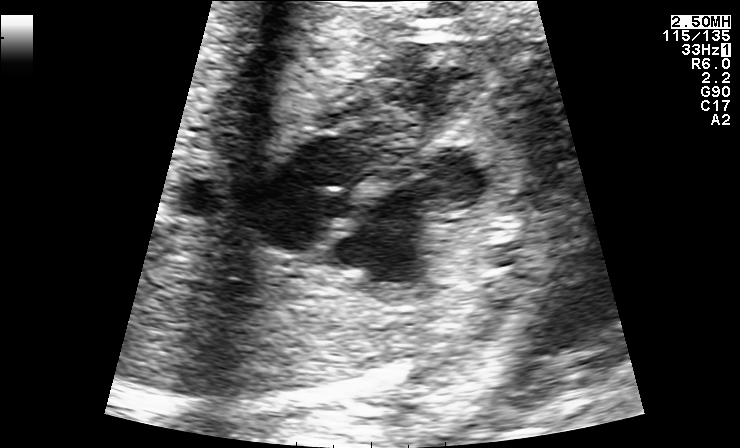
Identify the standard plane in this ultrasound image: fetal abdomen, fetal brain, fetal femur, fetal thorax, maternal cervix, or other. If it's fetal brain and one of the three standard brain planes (trans-thalamic, trans-cerebellum, trans-ventricular), name which.

Fetal thorax